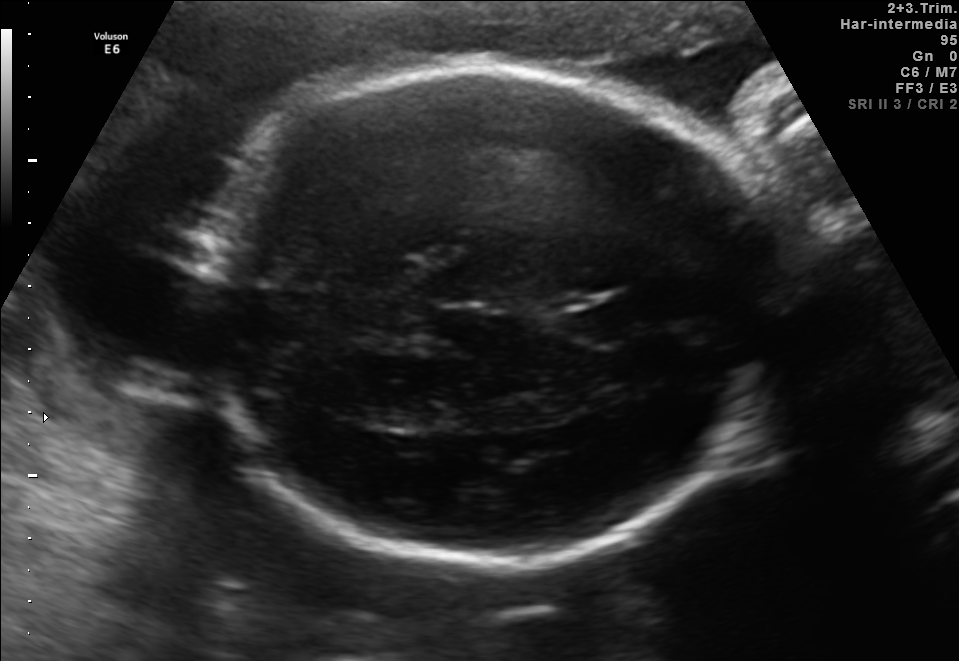
This is a 2D ultrasound frame. Does it show fetal abdomen, fetal brain, fetal femur, fetal thorax, maternal cervix, or other? If it's fetal brain and one of the three standard brain planes (trans-thalamic, trans-cerebellum, trans-ventricular), name which.

Fetal brain (trans-thalamic plane)